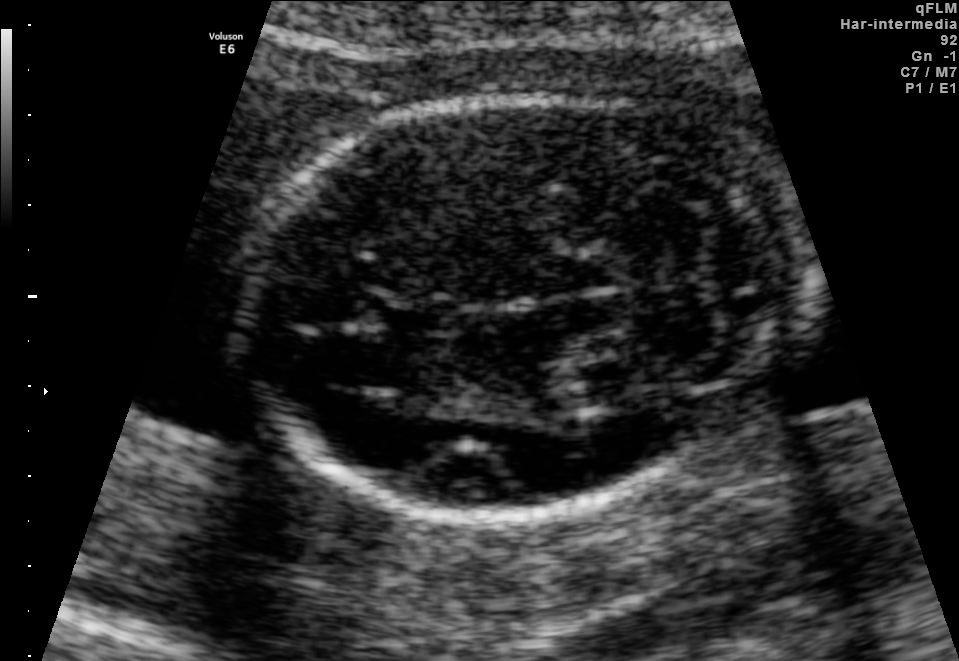
Fetal brain, trans-cerebellum plane. Where is the fetal head?

Head bounding box: [249,95,810,516]